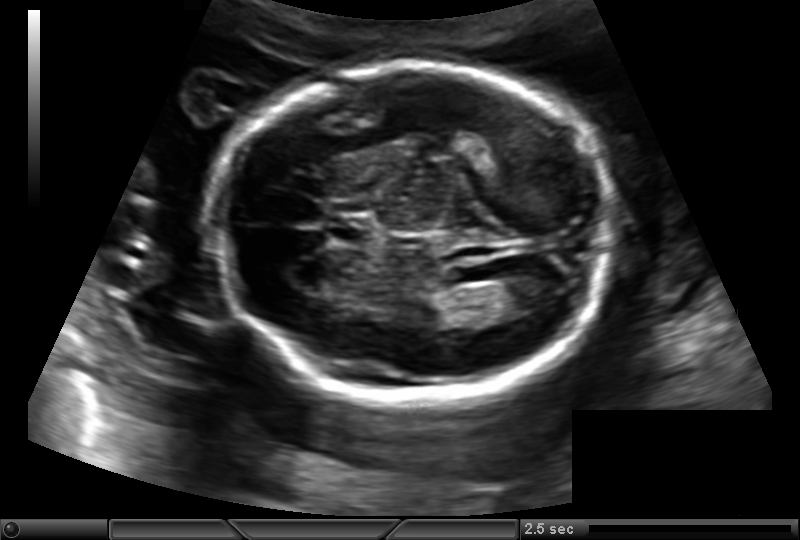
In this fetal head ultrasound, give bounding boxes for the head outline, cavum septum pellucidum (CSP), and lateral ventricle (LV), where visible. Image width: 116.2 mm.

Head: [213,65,619,396]
CSP: [327,216,376,246]
Lateral ventricle: [488,271,561,320]